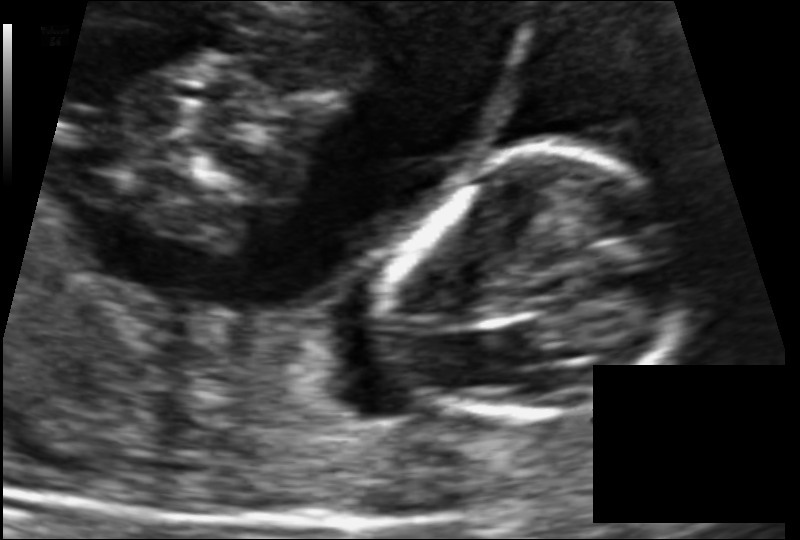
Estimate the fetal head circumference from this 2D ultrasound. Image width: 69.1 mm.

Head circumference: 81.1 mm.